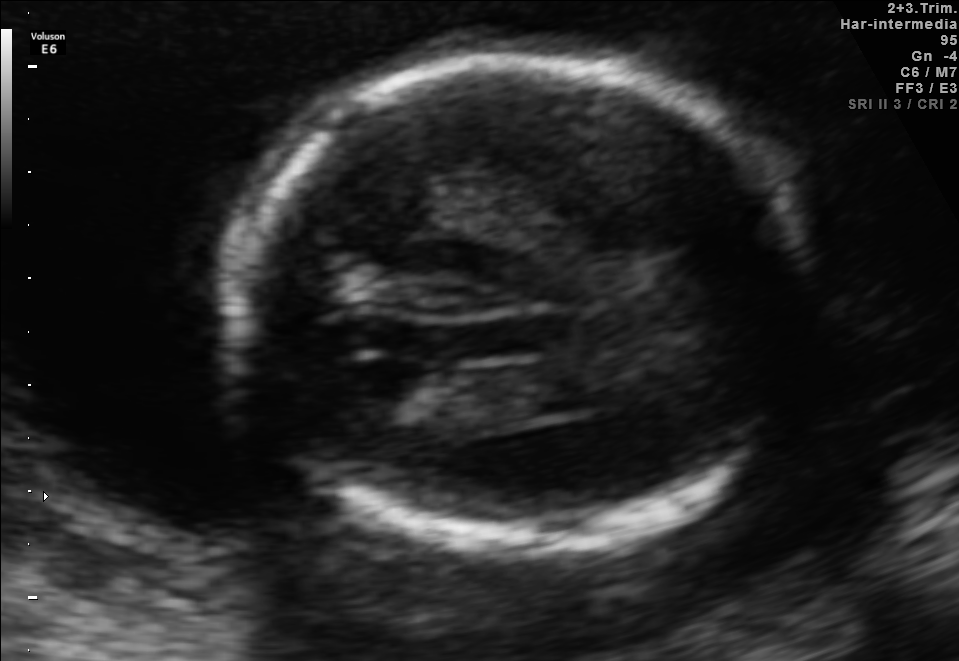
This is a 2D ultrasound frame. Does it show fetal abdomen, fetal brain, fetal femur, fetal thorax, maternal cervix, or other? If it's fetal brain and one of the three standard brain planes (trans-thalamic, trans-cerebellum, trans-ventricular), name which.

Fetal brain (trans-ventricular plane)